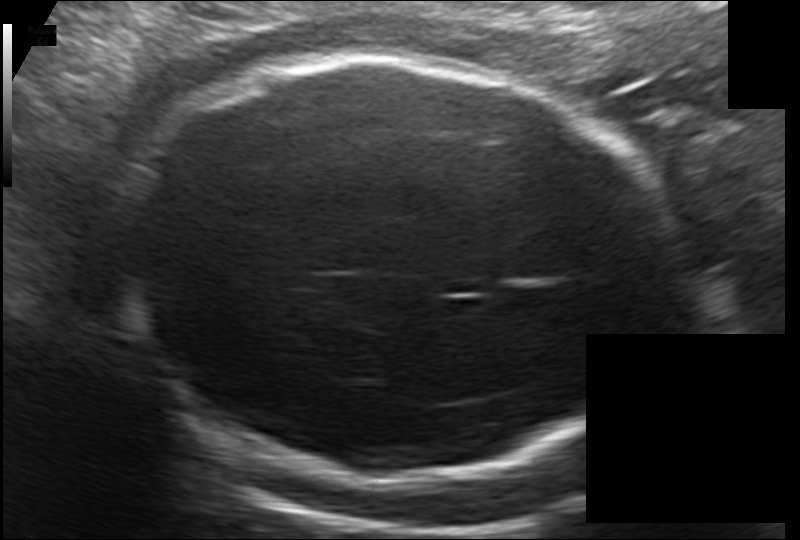
Fetal head ultrasound. Image width: 138.0 mm. Give [x1,y1,x2,y2] bounding boxes for each visible structure among: fetal head, CSP, LV.

Head: [116,55,672,480]